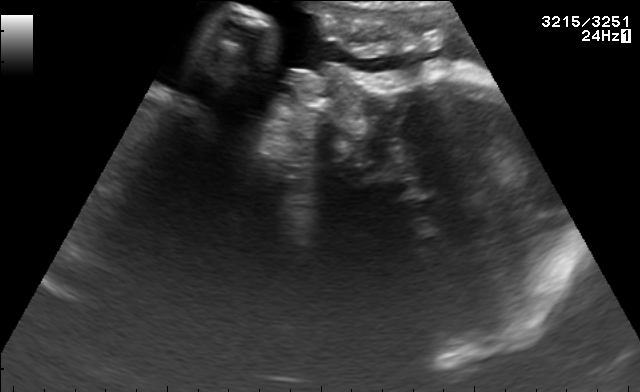
Identify the standard plane in this ultrasound image: fetal abdomen, fetal brain, fetal femur, fetal thorax, maternal cervix, or other. If it's fetal brain and one of the three standard brain planes (trans-thalamic, trans-cerebellum, trans-ventricular), name which.

Other